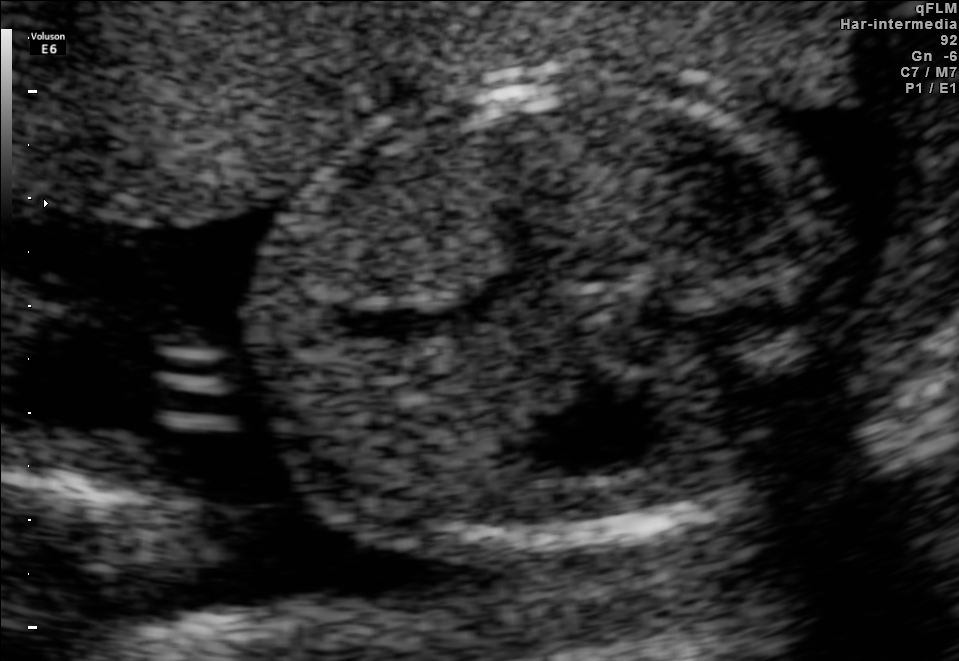
Identify the standard plane in this ultrasound image: fetal abdomen, fetal brain, fetal femur, fetal thorax, maternal cervix, or other. If it's fetal brain and one of the three standard brain planes (trans-thalamic, trans-cerebellum, trans-ventricular), name which.

Other